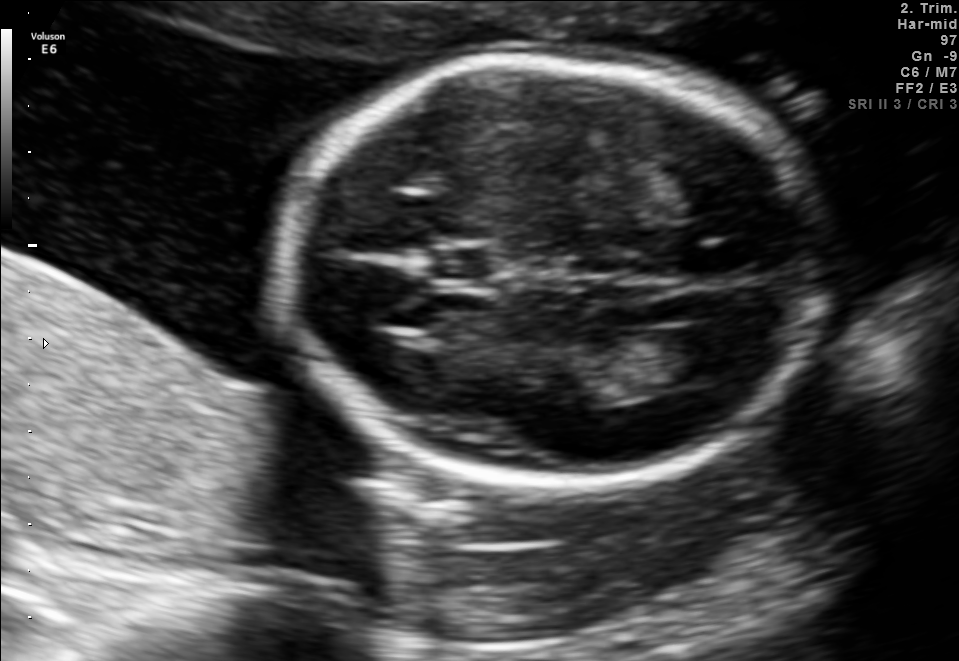
Fetal brain, trans-ventricular plane. Locate the fetal head.

Head: [268,50,843,495]